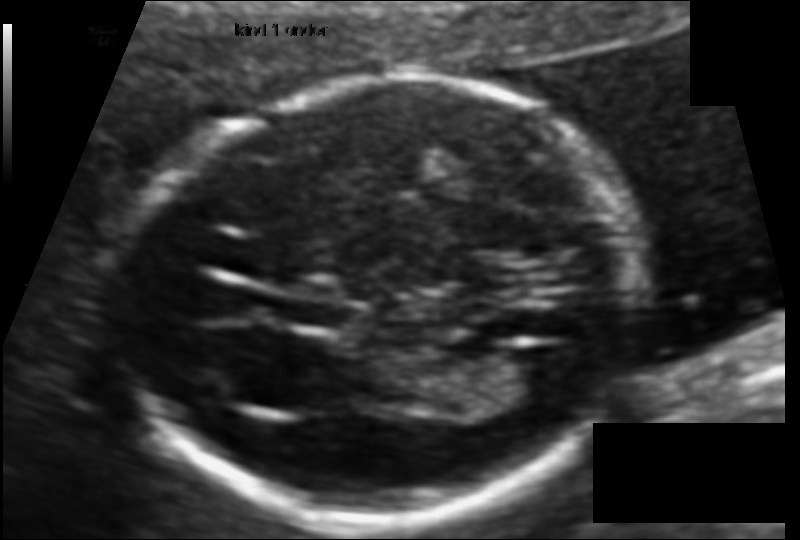
Fetal head ultrasound. Image width: 75.7 mm. Where is the lateral ventricle?

Lateral ventricle bounding box: [498,342,581,400]